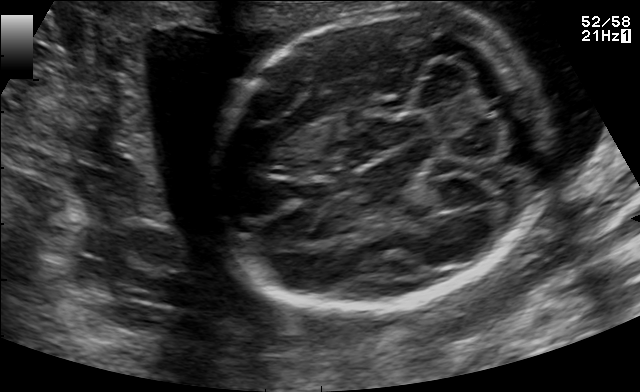
Identify the standard plane in this ultrasound image: fetal abdomen, fetal brain, fetal femur, fetal thorax, maternal cervix, or other. If it's fetal brain and one of the three standard brain planes (trans-thalamic, trans-cerebellum, trans-ventricular), name which.

Fetal brain (trans-cerebellum plane)